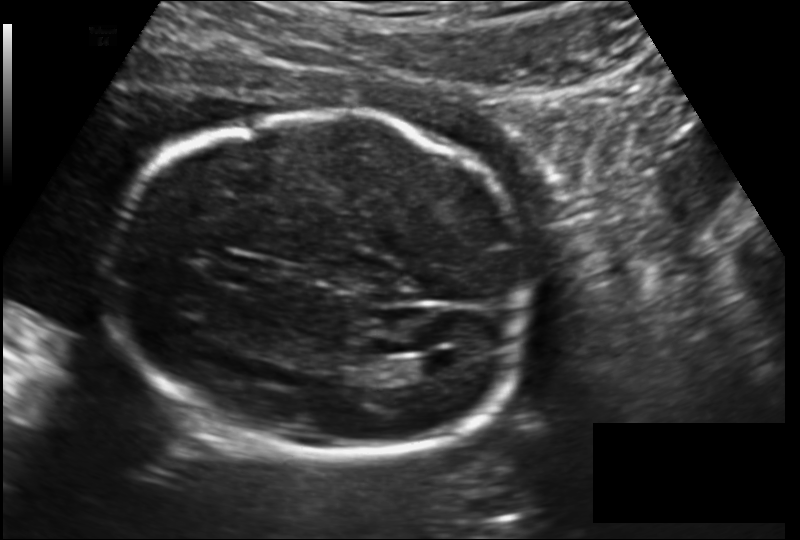
Fetal head ultrasound. Image width: 125.8 mm. Where is the fetal head?

Head bounding box: [104,109,536,462]